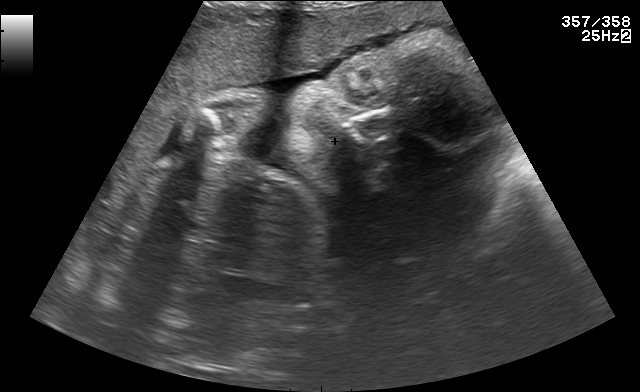
Identify the standard plane in this ultrasound image: fetal abdomen, fetal brain, fetal femur, fetal thorax, maternal cervix, or other. If it's fetal brain and one of the three standard brain planes (trans-thalamic, trans-cerebellum, trans-ventricular), name which.

Other